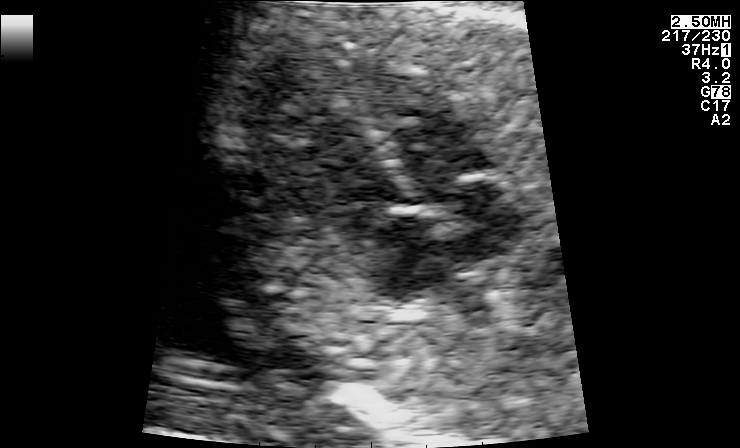
Identify the standard plane in this ultrasound image: fetal abdomen, fetal brain, fetal femur, fetal thorax, maternal cervix, or other. If it's fetal brain and one of the three standard brain planes (trans-thalamic, trans-cerebellum, trans-ventricular), name which.

Fetal thorax